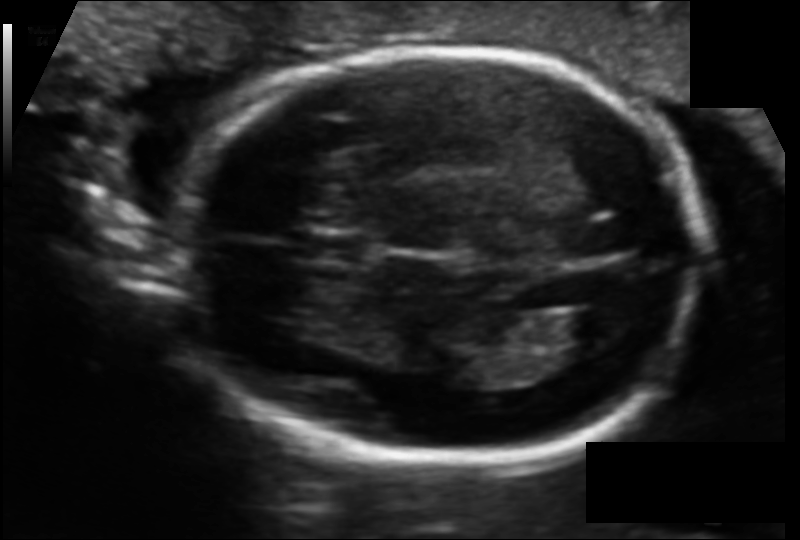
Fetal head ultrasound. Image width: 86.3 mm. Locate the fetal head.

Head: [173,50,709,467]